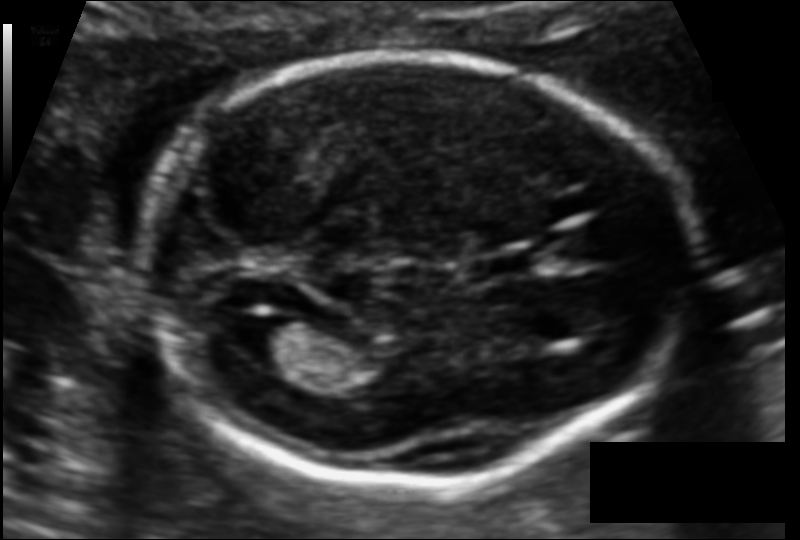
In this fetal head ultrasound, give bounding boxes for the head outline, cavum septum pellucidum (CSP), and lateral ventricle (LV), where visible. Image width: 85.1 mm.

Head: [139,56,696,482]
CSP: [477,246,538,285]
Lateral ventricle: [229,310,306,370]